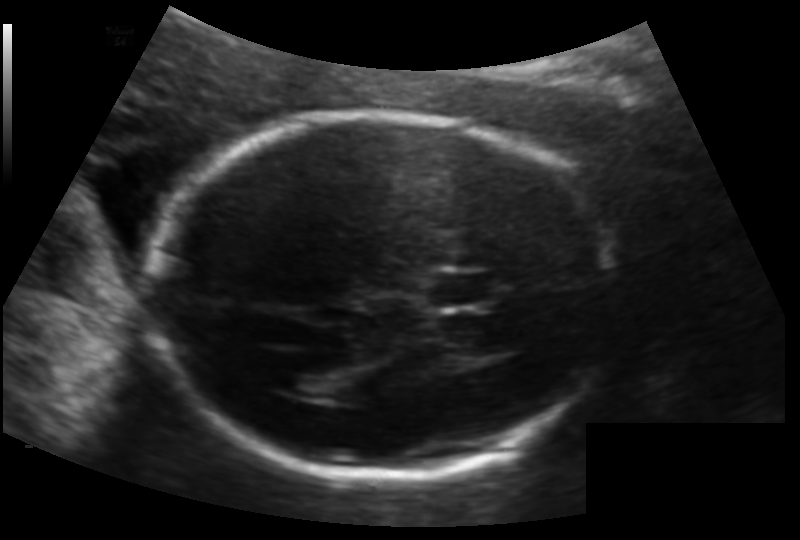
Estimate the fetal head circumference from this 2D ultrasound. Image width: 106.4 mm.

Head circumference: 177.3 mm.